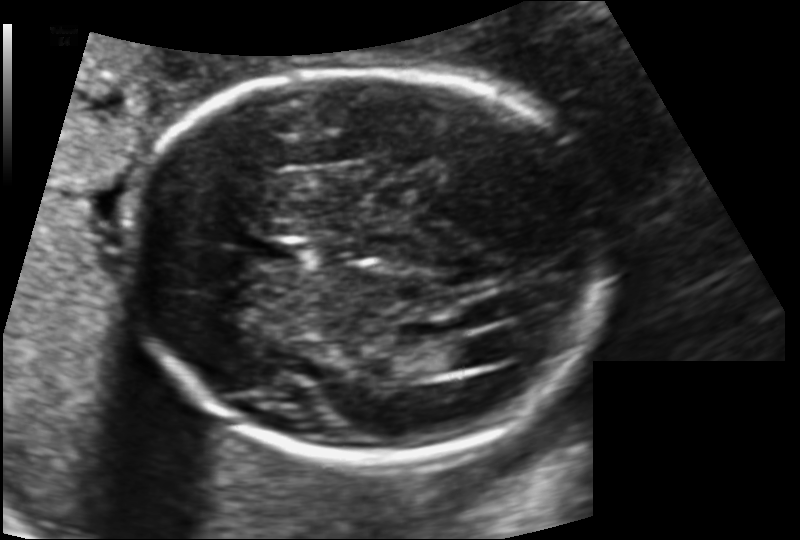
Fetal head ultrasound. Image width: 107.8 mm. Give [x1,y1,x2,y2] bounding boxes for each visible structure among: fetal head, CSP, LV.

Head: [123,68,611,457]
CSP: [254,237,312,266]
Lateral ventricle: [437,335,492,372]